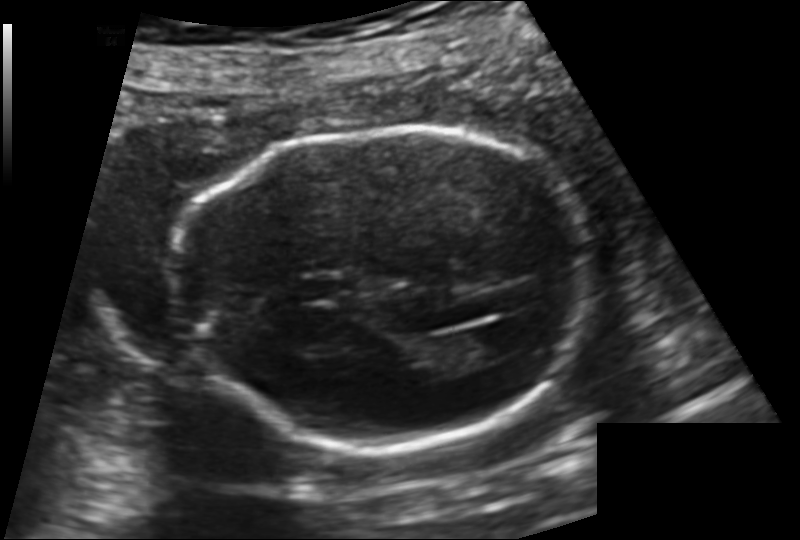
Fetal head ultrasound. Image width: 115.3 mm. Locate the fetal head and, if visible, the cavum septum pellucidum (CSP) and lateral ventricle (LV). Give bounding boxes as [x1,y1,x2,y2].

Head: [178,131,592,449]
CSP: [295,277,341,301]
Lateral ventricle: [447,320,517,370]